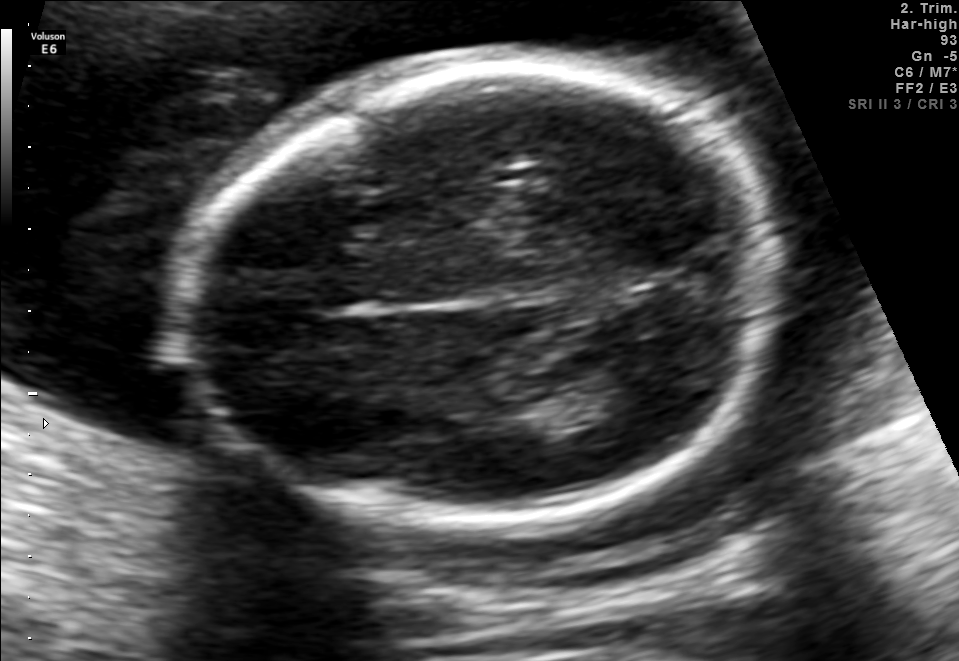
Classify this ultrasound image as one of these — fetal abdomen, fetal brain, fetal femur, fetal thorax, maternal cervix, or other. If it's fetal brain and one of the three standard brain planes (trans-thalamic, trans-cerebellum, trans-ventricular), name which.

Fetal brain (trans-thalamic plane)